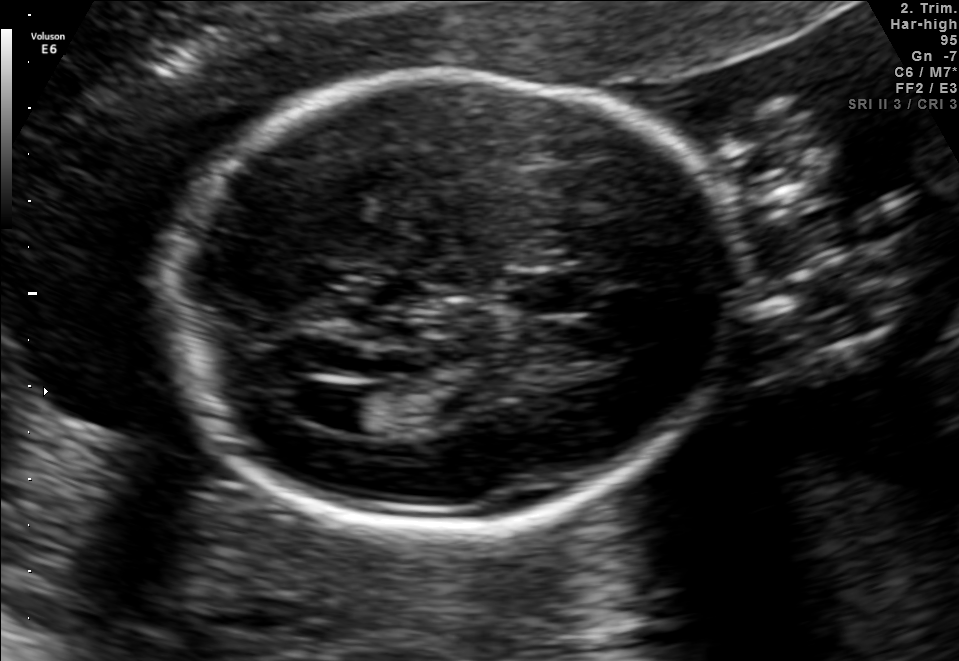
In this fetal brain, trans-ventricular plane, give the bounding box of the lateral ventricle.

[272,372,379,436]